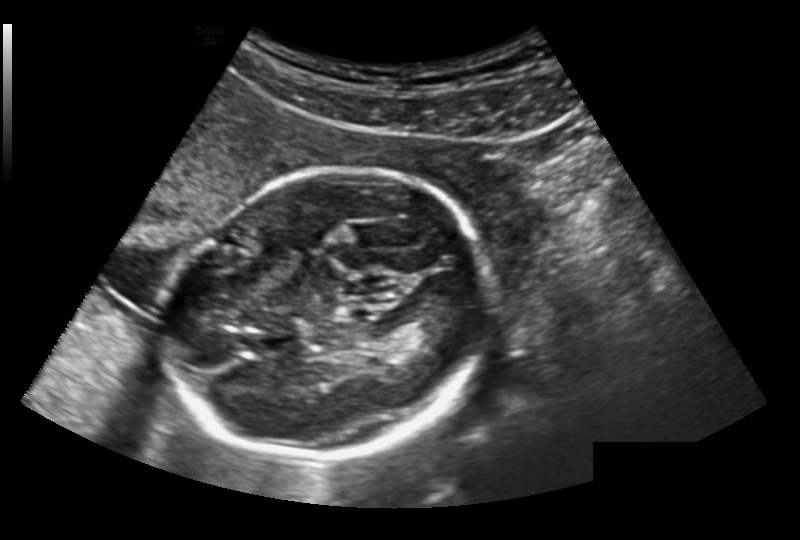
What is the fetal head circumference? Image width is 152.5 mm.

191.9 mm